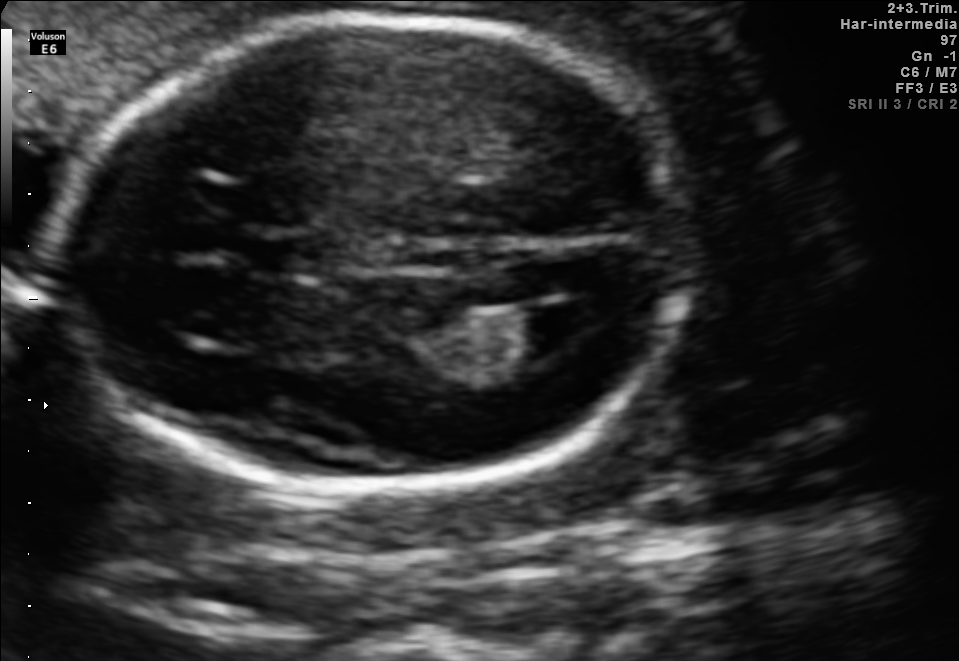
Fetal brain, trans-ventricular plane. Where is the cavum septum pellucidum?

CSP bounding box: [248,239,323,272]